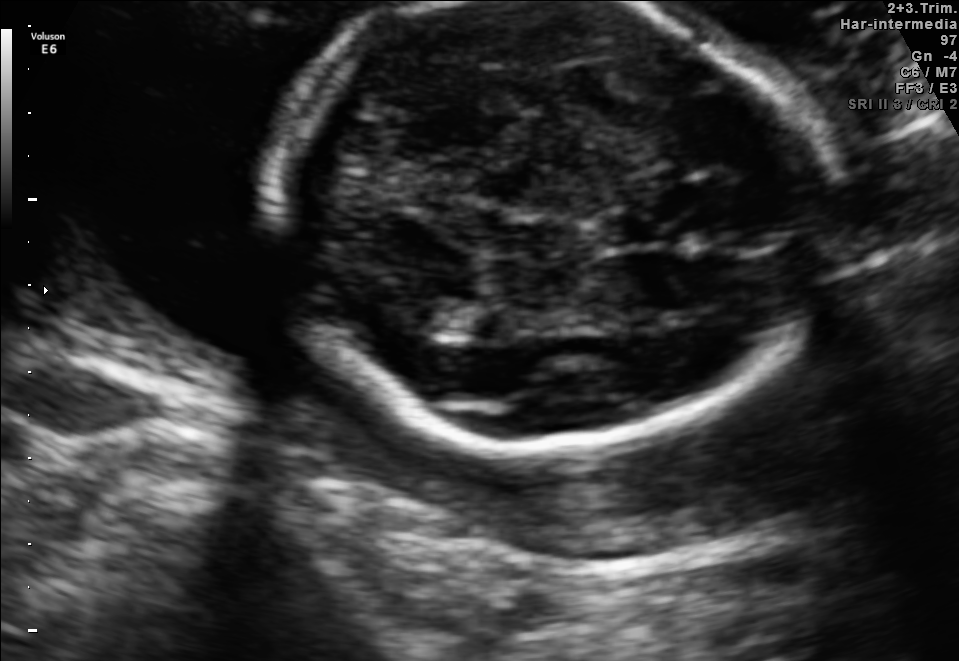
Fetal brain, trans-thalamic plane. Locate the fetal head and, if visible, the cavum septum pellucidum (CSP) and lateral ventricle (LV). Give bounding boxes as [x1,y1,x2,y2].

Head: [263,2,828,447]
CSP: [596,211,658,249]
Lateral ventricle: [431,307,503,339]